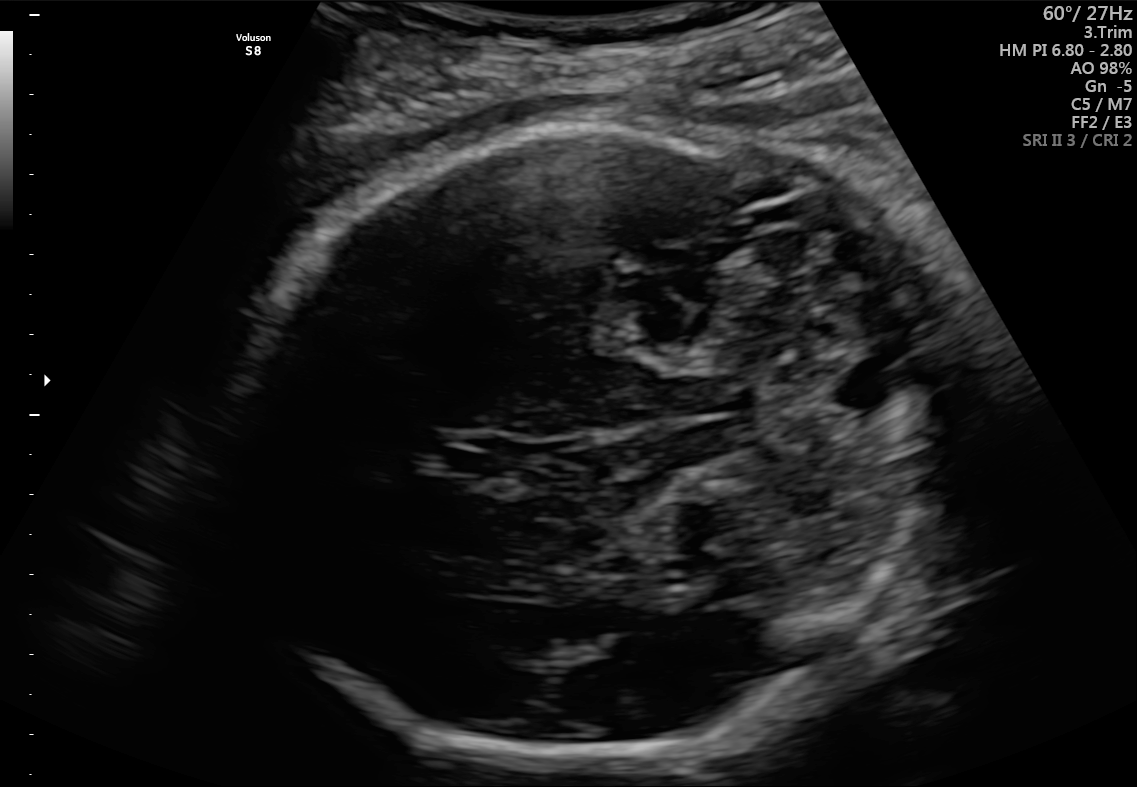
In this fetal brain, trans-cerebellum plane, give the bounding box of the fetal head.

[230,127,947,755]